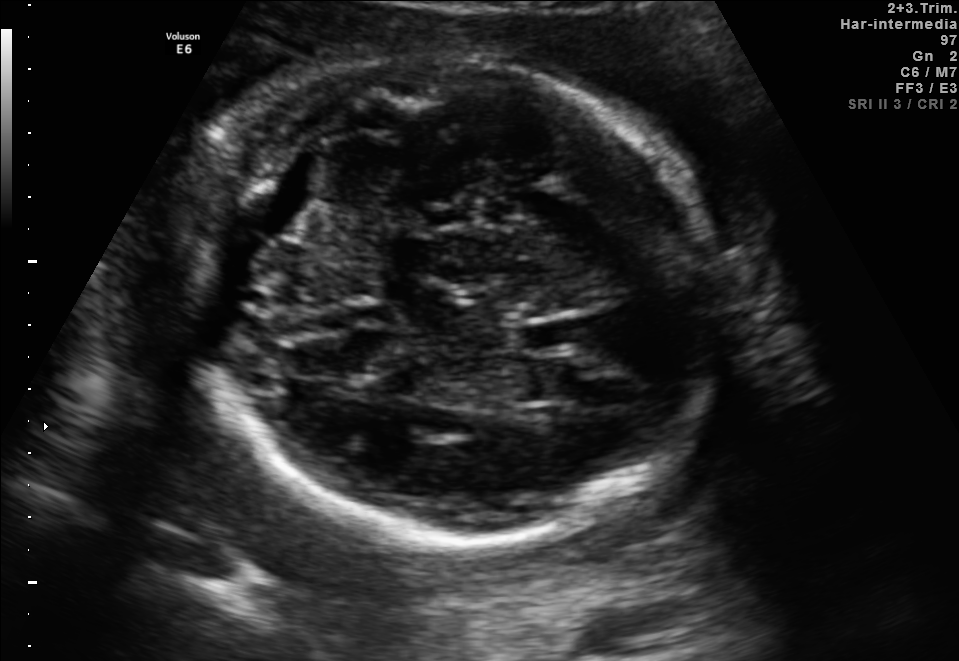
In this fetal brain, trans-thalamic plane, give the bounding box of the cavum septum pellucidum.

[513,314,586,353]